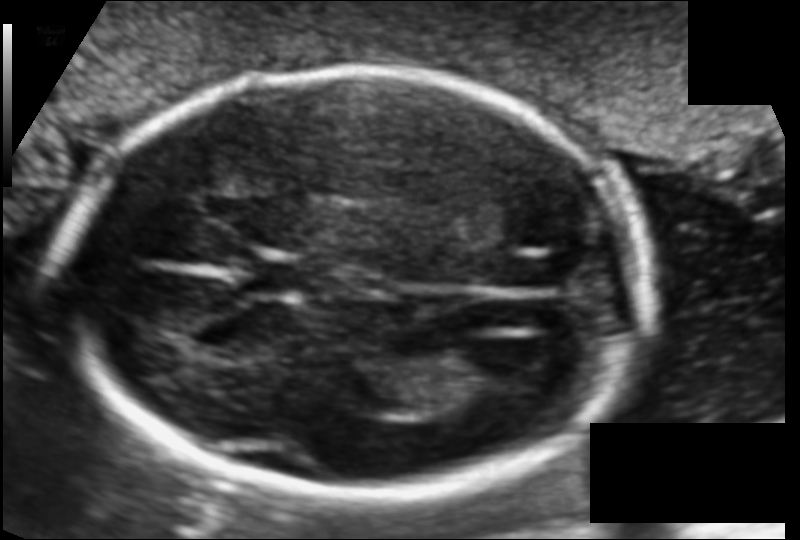
Fetal head ultrasound. Image width: 87.9 mm. Where is the fetal head?

Head bounding box: [69,69,644,495]